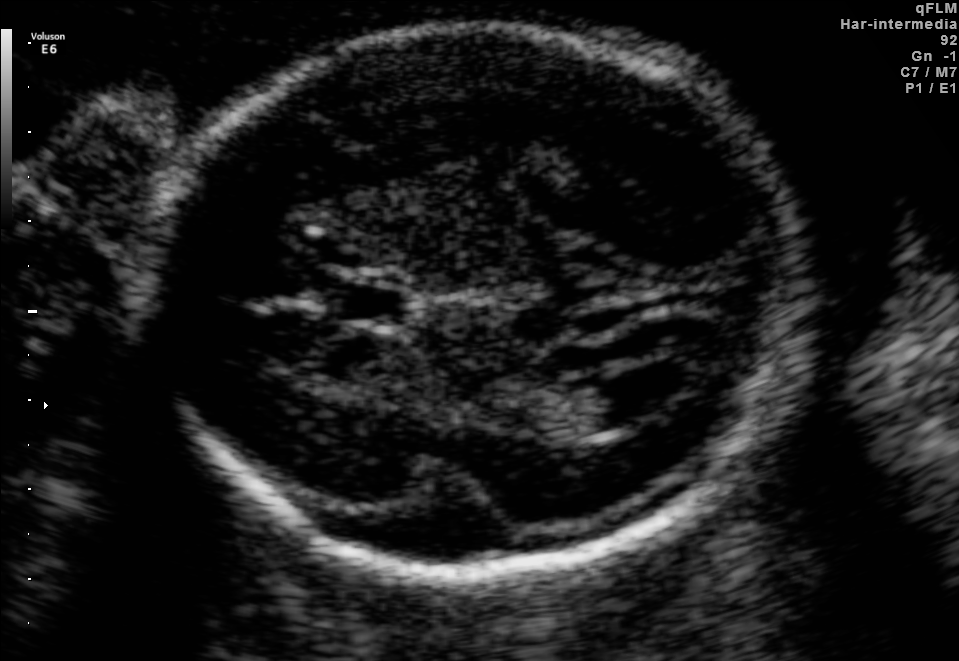
Fetal brain, trans-ventricular plane. Locate the fetal head.

Head: [121,17,832,592]